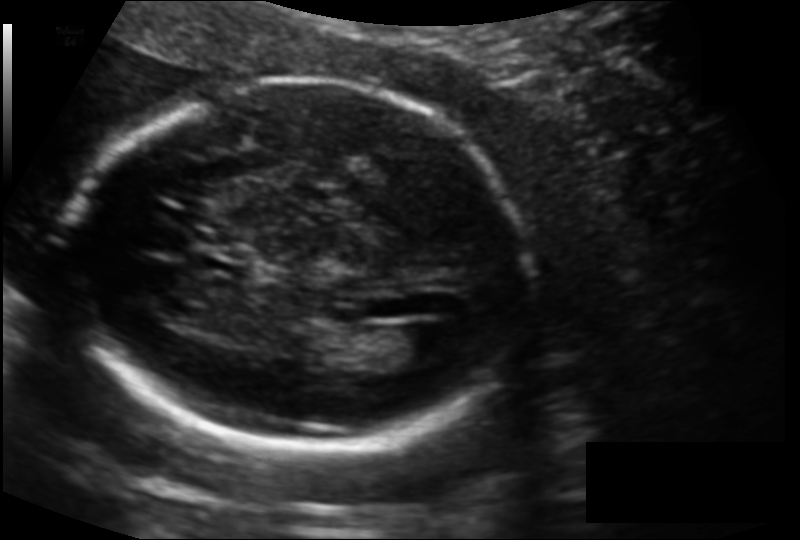
Fetal head ultrasound. Image width: 101.6 mm. Give [x1,y1,x2,y2] bounding boxes for each visible structure among: fetal head, CSP, LV.

Head: [67,79,530,448]
Lateral ventricle: [379,322,454,367]